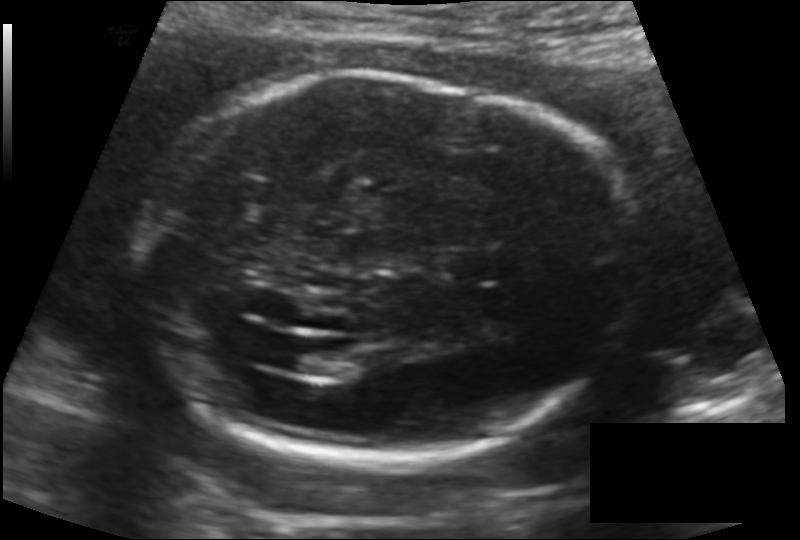
From this fetal ultrasound, estimate the head circumference (image width 117.5 mm).

Head circumference: 212.9 mm.